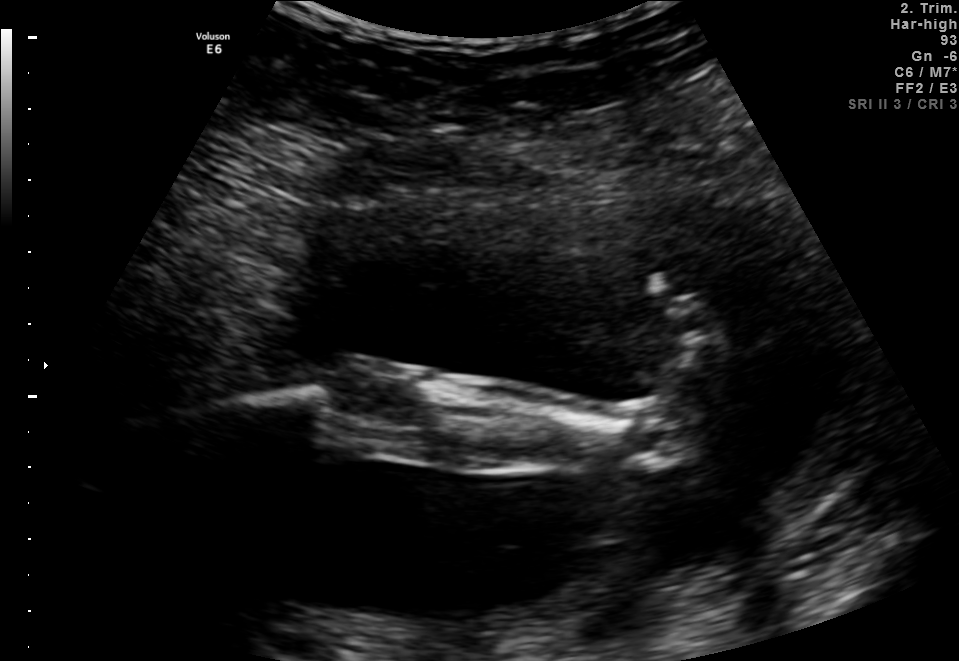
Identify the standard plane in this ultrasound image: fetal abdomen, fetal brain, fetal femur, fetal thorax, maternal cervix, or other. If it's fetal brain and one of the three standard brain planes (trans-thalamic, trans-cerebellum, trans-ventricular), name which.

Other